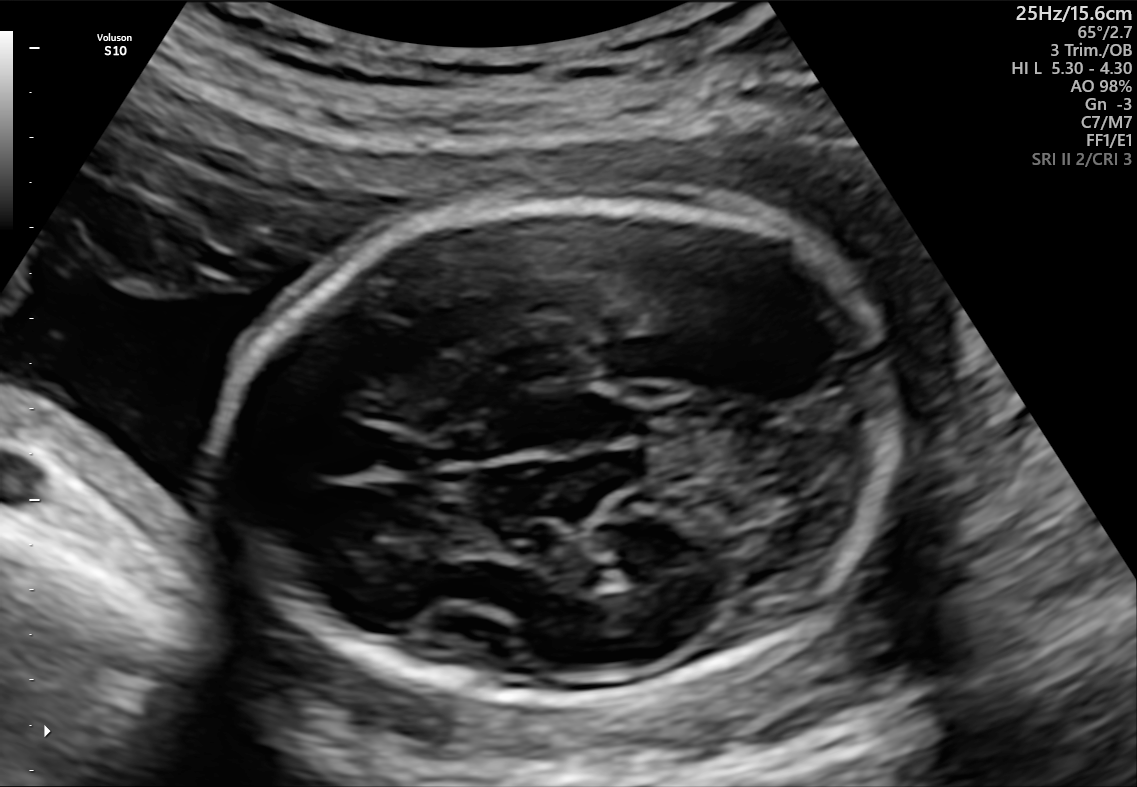
Fetal brain, trans-thalamic plane. Locate the fetal head and, if visible, the cavum septum pellucidum (CSP) and lateral ventricle (LV). Give bounding boxes as [x1,y1,x2,y2].

Head: [225,195,898,708]